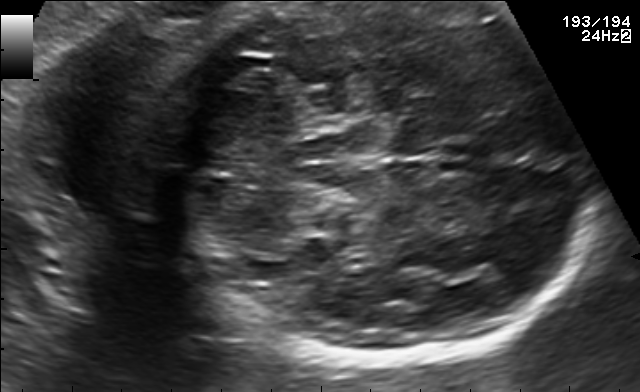
In this fetal brain, trans-cerebellum plane, give the bounding box of the fetal head.

[176,2,584,369]